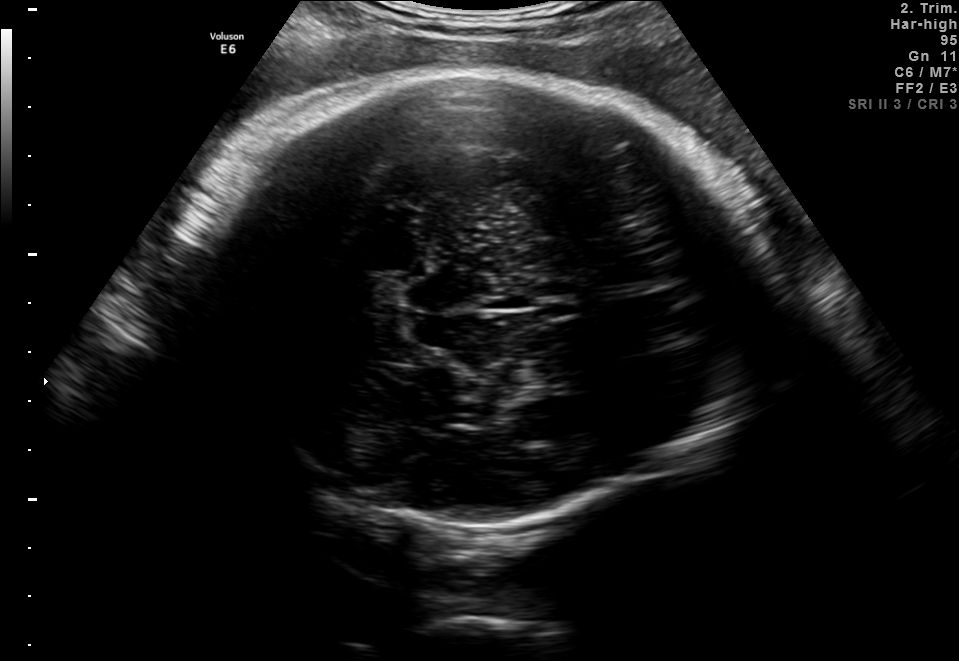
In this fetal brain, trans-thalamic plane, give the bounding box of the fetal head.

[171,70,748,541]